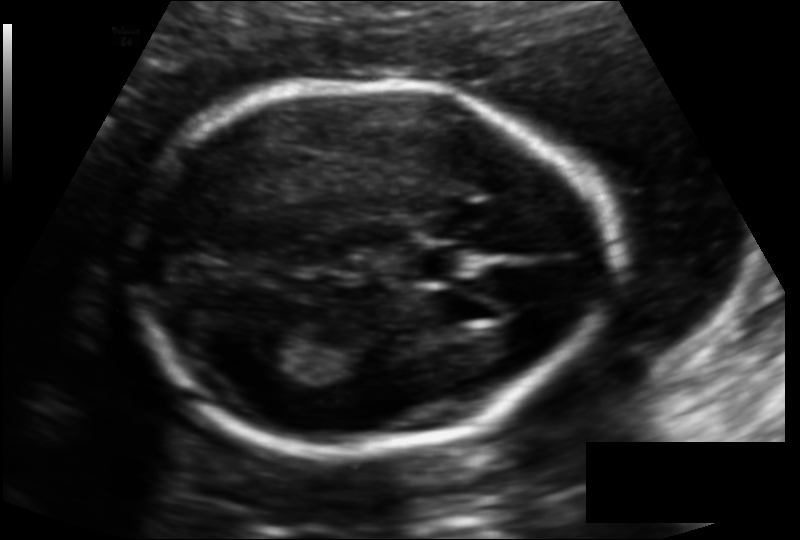
From this fetal ultrasound, estimate the head circumference (image width 96.8 mm).

Head circumference: 171.3 mm.